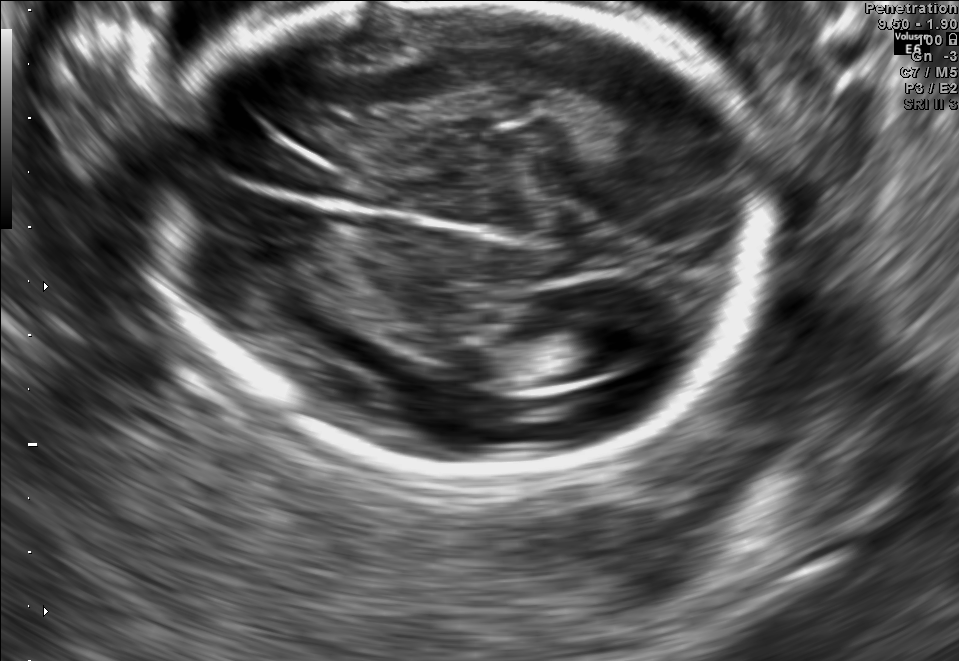
Identify the standard plane in this ultrasound image: fetal abdomen, fetal brain, fetal femur, fetal thorax, maternal cervix, or other. If it's fetal brain and one of the three standard brain planes (trans-thalamic, trans-cerebellum, trans-ventricular), name which.

Fetal brain (trans-ventricular plane)